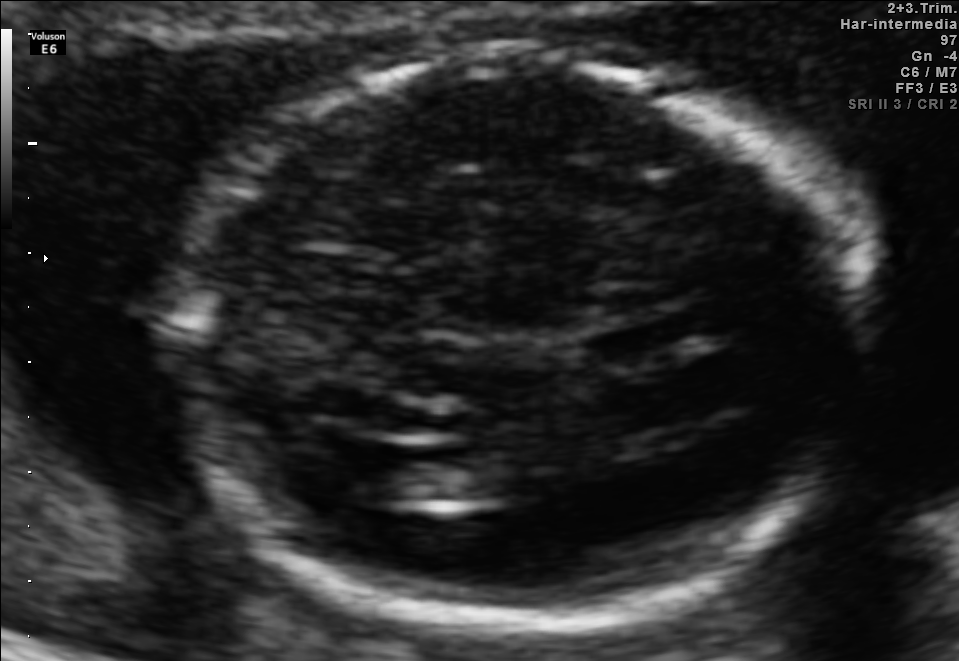
In this fetal brain, trans-ventricular plane, give the bounding box of the lateral ventricle.

[367,446,443,499]